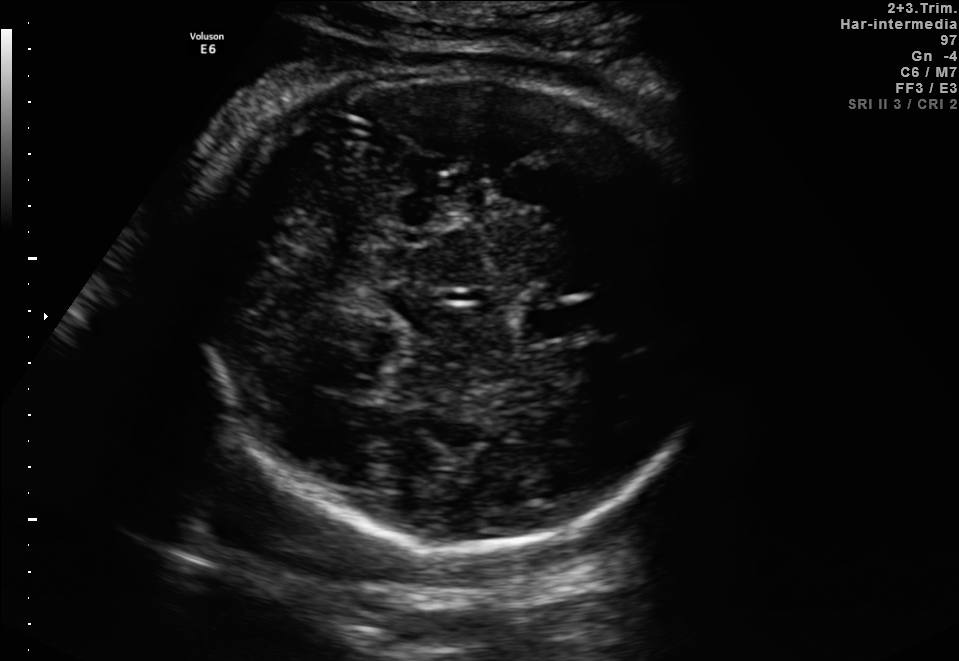
Fetal brain, trans-thalamic plane. Where is the cavum septum pellucidum?

CSP bounding box: [524,299,594,343]